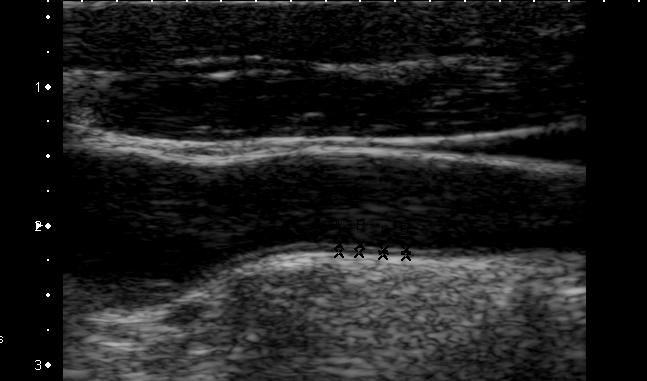
This is a 2D ultrasound frame. Does it show fetal abdomen, fetal brain, fetal femur, fetal thorax, maternal cervix, or other? If it's fetal brain and one of the three standard brain planes (trans-thalamic, trans-cerebellum, trans-ventricular), name which.

Other